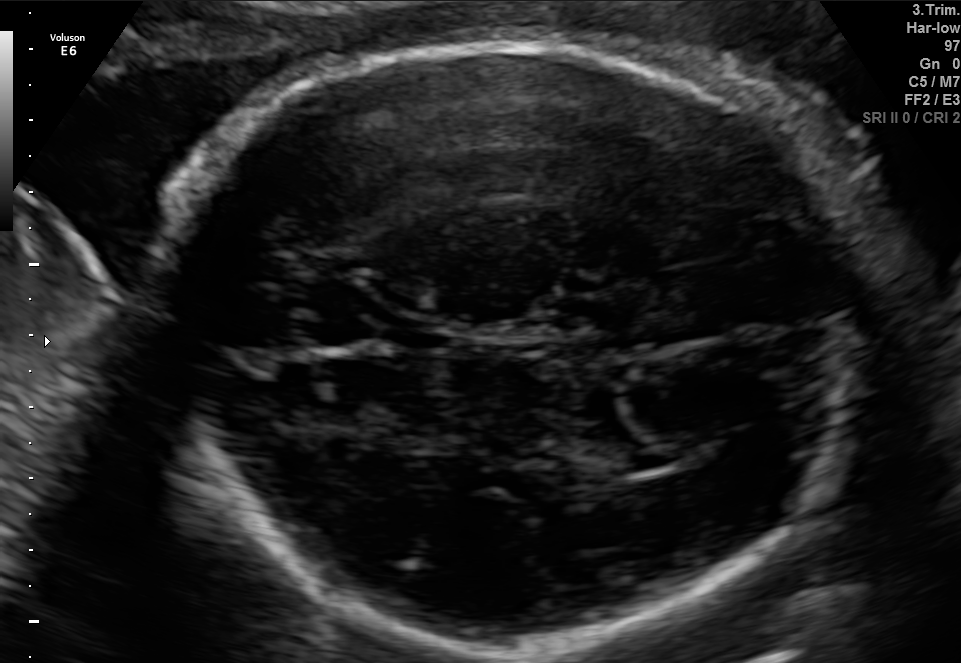
Fetal brain, trans-ventricular plane. Locate the fetal head.

Head: [138,34,875,655]